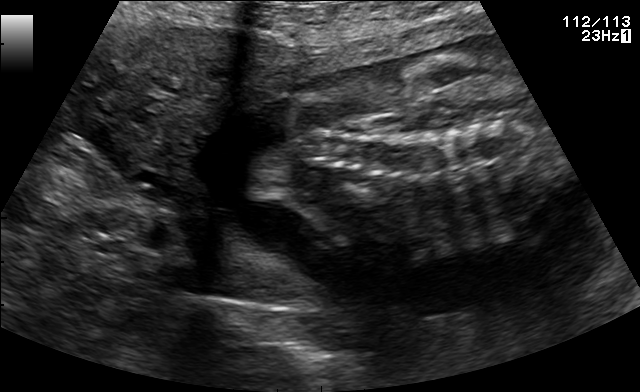
Identify the standard plane in this ultrasound image: fetal abdomen, fetal brain, fetal femur, fetal thorax, maternal cervix, or other. If it's fetal brain and one of the three standard brain planes (trans-thalamic, trans-cerebellum, trans-ventricular), name which.

Other